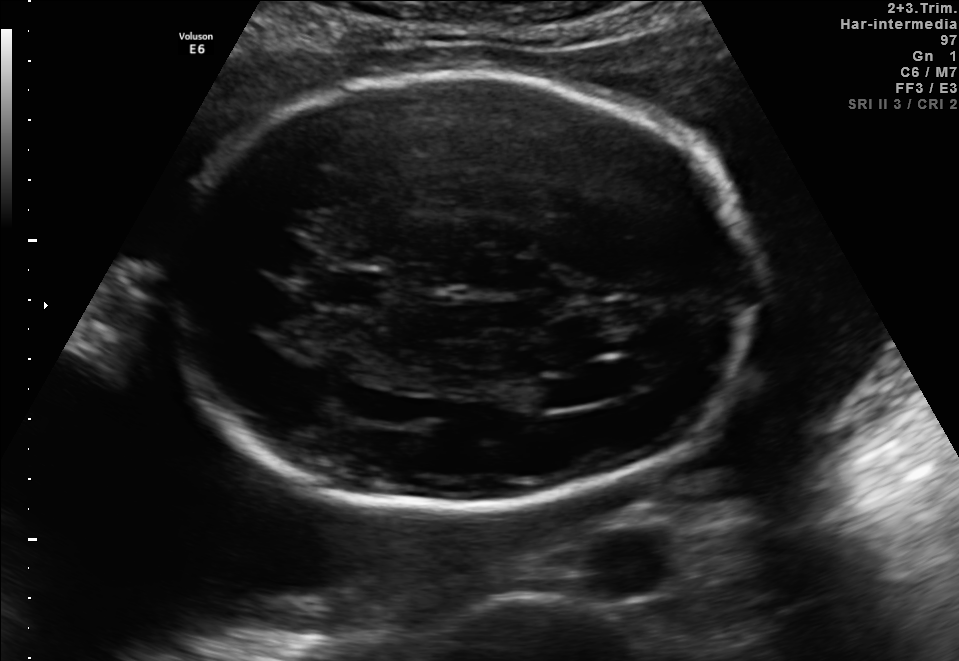
In this fetal brain, trans-ventricular plane, give the bounding box of the cavum septum pellucidum.

[314,267,377,308]